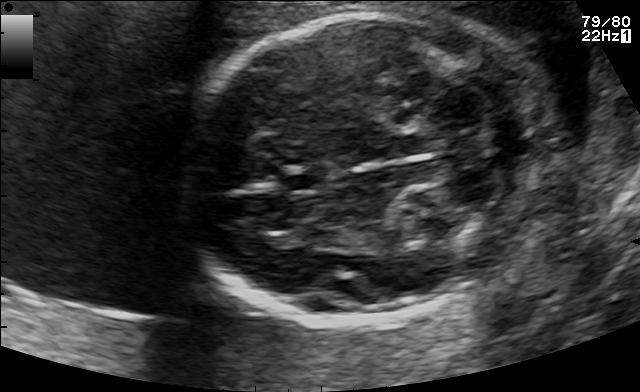
Fetal brain, trans-cerebellum plane. Where is the fetal head?

Head bounding box: [180,12,558,321]